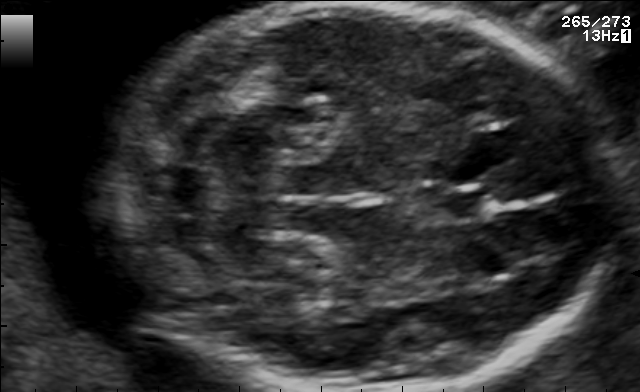
In this fetal brain, trans-cerebellum plane, give the bounding box of the cavum septum pellucidum.

[429,183,491,224]